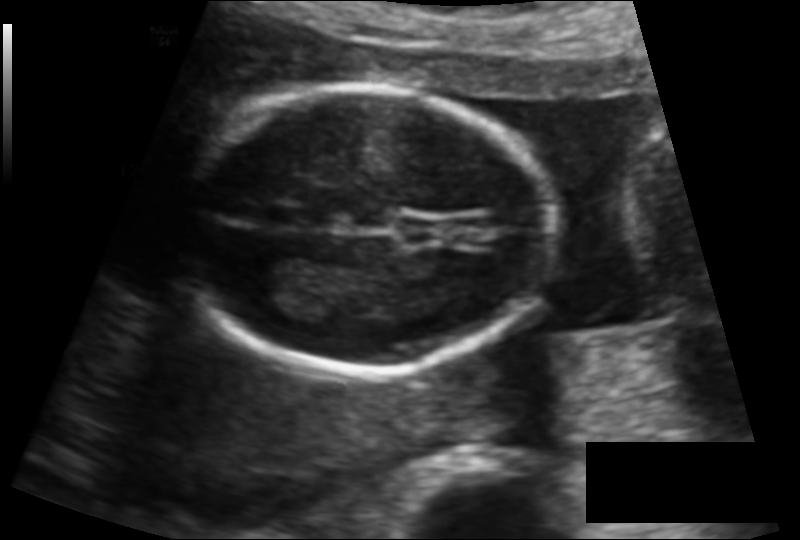
Estimate the fetal head circumference from this 2D ultrasound.

Head circumference: 125.2 mm (image width 93.2 mm).